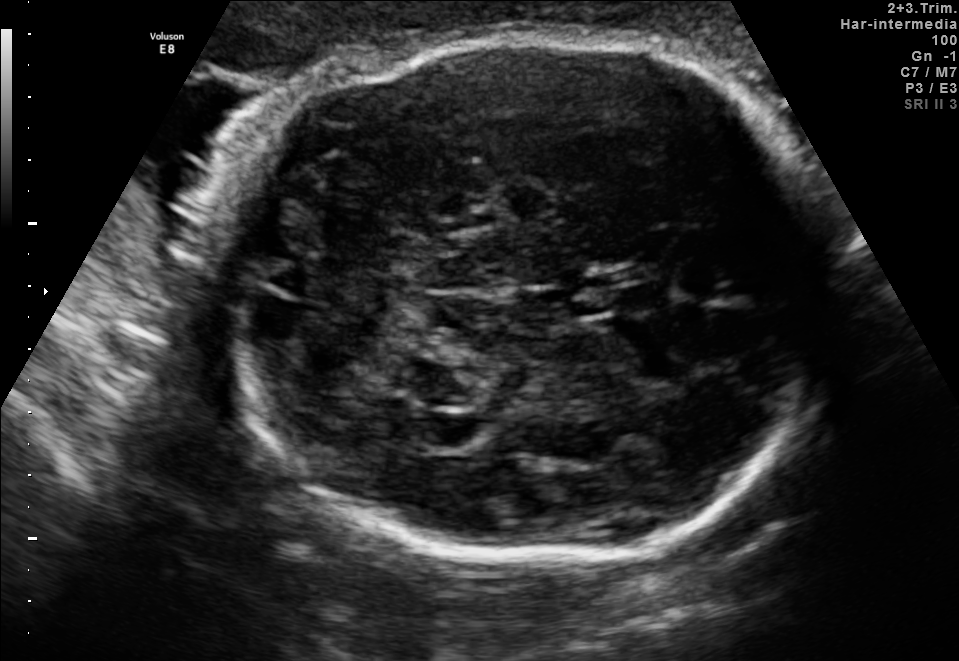
Fetal brain, trans-cerebellum plane. Locate the fetal head.

Head: [231,37,834,568]